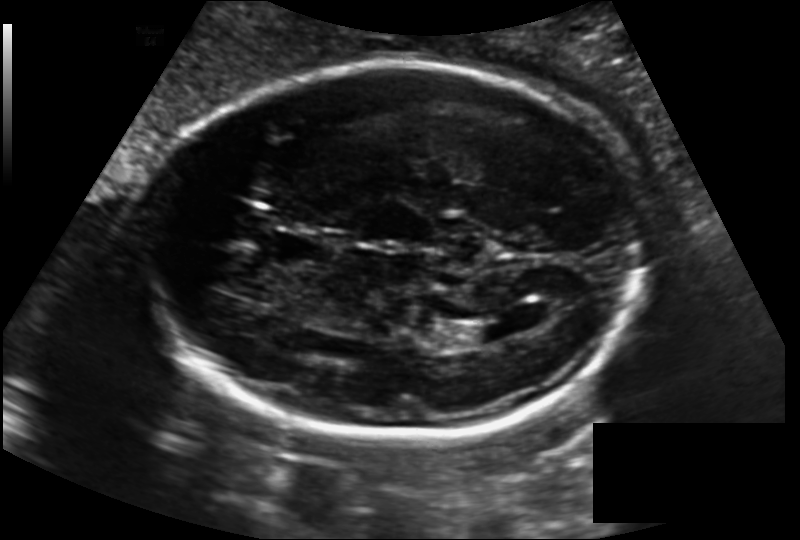
Fetal head ultrasound. Image width: 130.6 mm. Give [x1,y1,x2,y2] bounding boxes for each visible structure among: fetal head, CSP, LV.

Head: [144,63,641,443]
CSP: [271,226,335,270]
Lateral ventricle: [459,318,510,348]